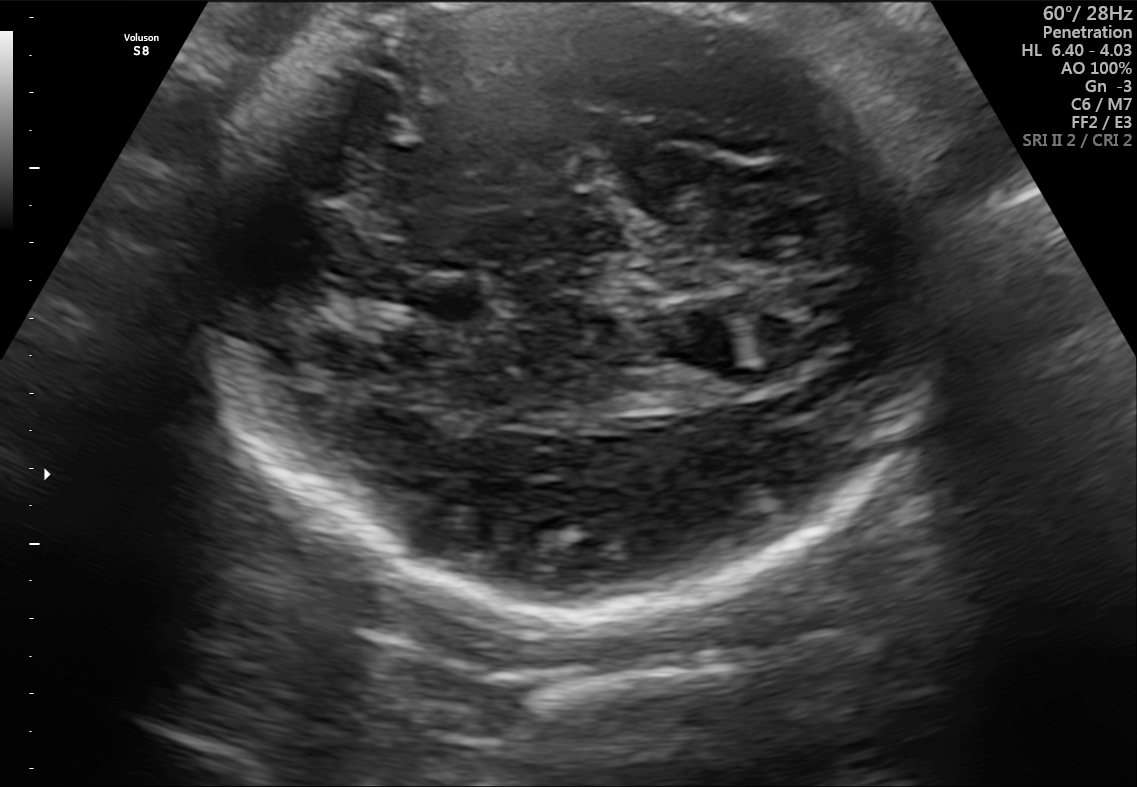
In this fetal brain, trans-thalamic plane, give the bounding box of the fetal head.

[209,5,938,620]